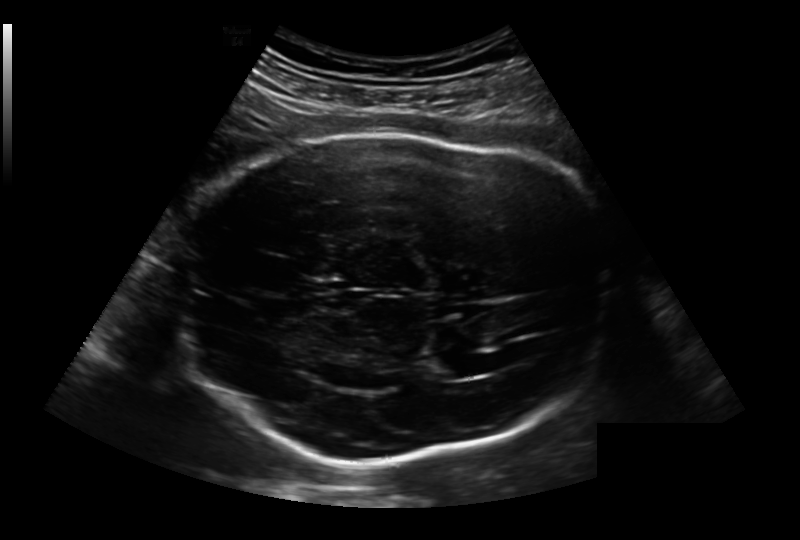
In this fetal head ultrasound, give bounding boxes for the head outline, cavum septum pellucidum (CSP), and lateral ventricle (LV), where visible. Image width: 188.6 mm.

Head: [170,136,611,462]
Lateral ventricle: [425,352,476,381]